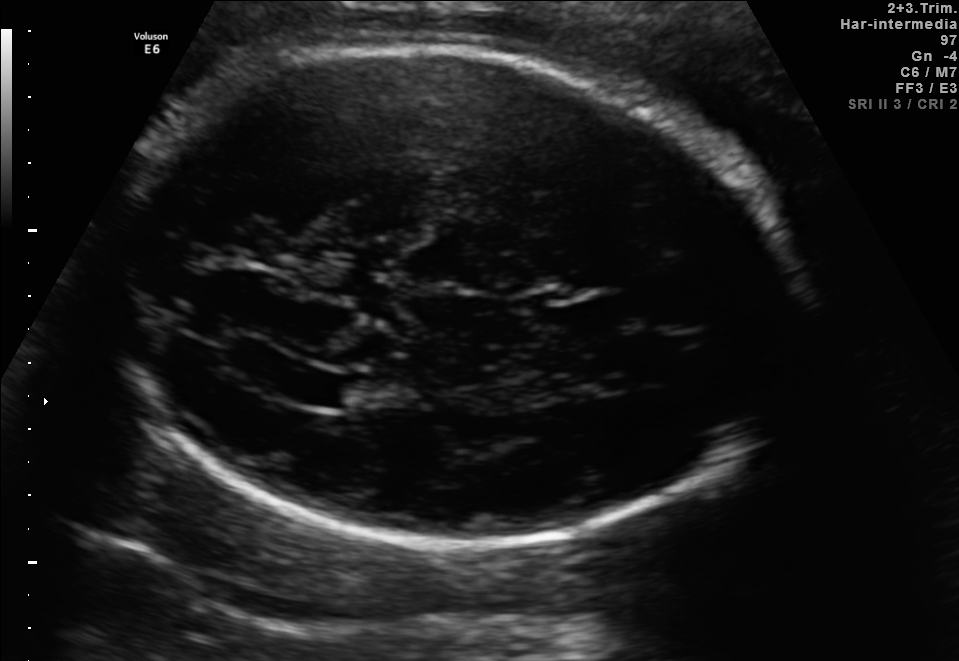
In this fetal brain, trans-ventricular plane, give the bounding box of the fetal head.

[99,37,808,562]